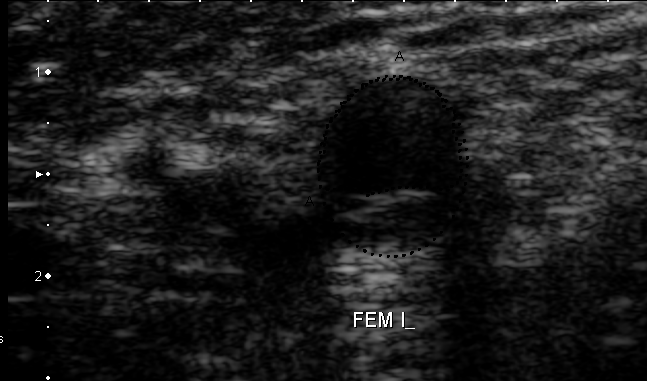
Identify the standard plane in this ultrasound image: fetal abdomen, fetal brain, fetal femur, fetal thorax, maternal cervix, or other. If it's fetal brain and one of the three standard brain planes (trans-thalamic, trans-cerebellum, trans-ventricular), name which.

Other